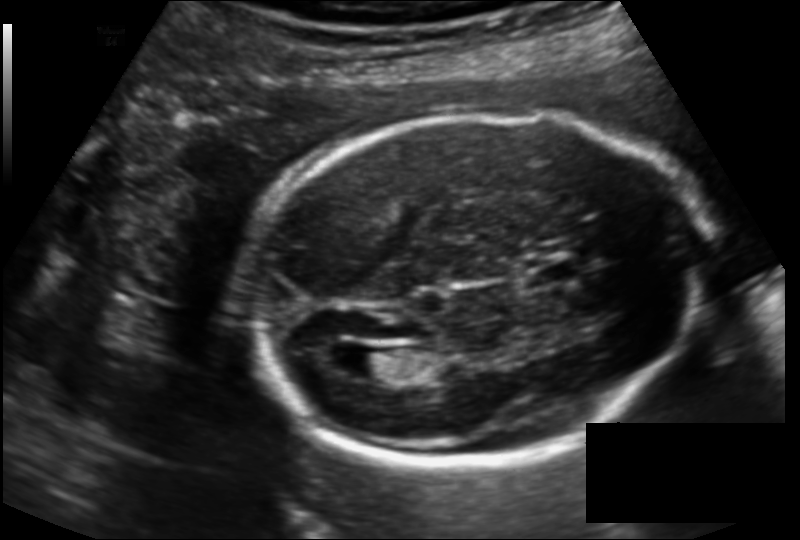
Fetal head ultrasound. Image width: 114.4 mm. Locate the lateral ventricle.

Lateral ventricle: [344,345,400,380]